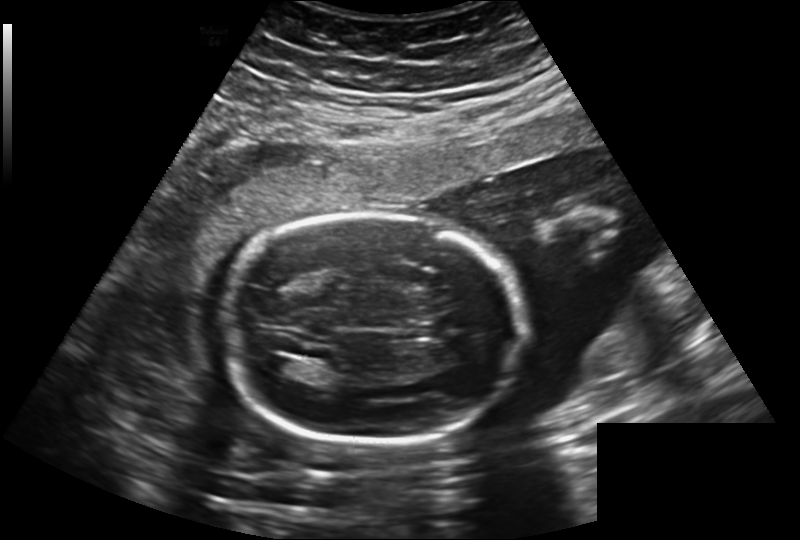
Measure the fetal head circumference shown in this ultrasound image. Image width: 192.6 mm.

Head circumference: 205.7 mm.